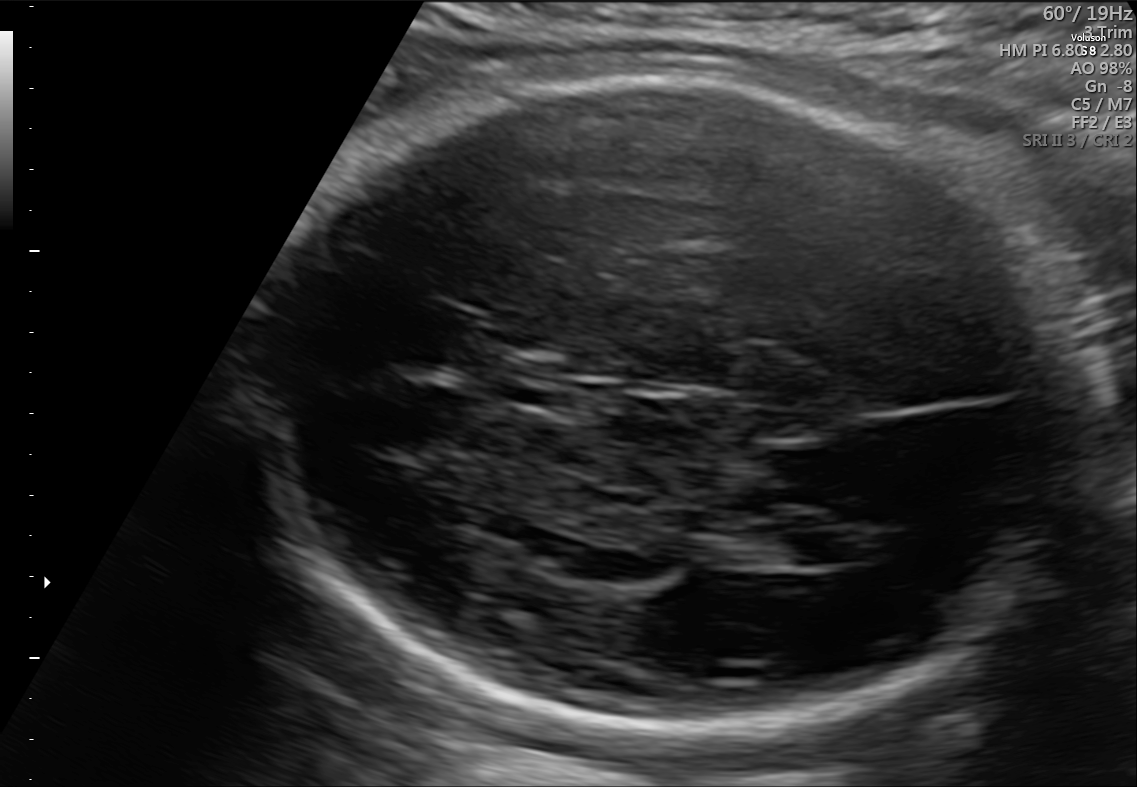
Fetal brain, trans-ventricular plane. Locate the lateral ventricle.

Lateral ventricle: [783,531,874,565]